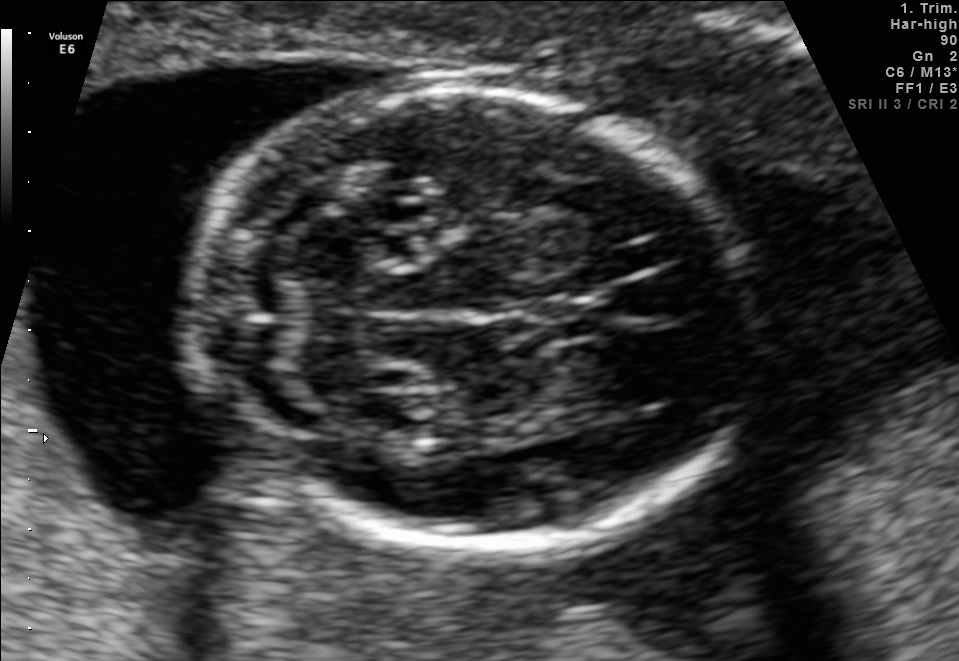
Fetal brain, trans-cerebellum plane. Where is the fetal head?

Head bounding box: [187,90,758,549]